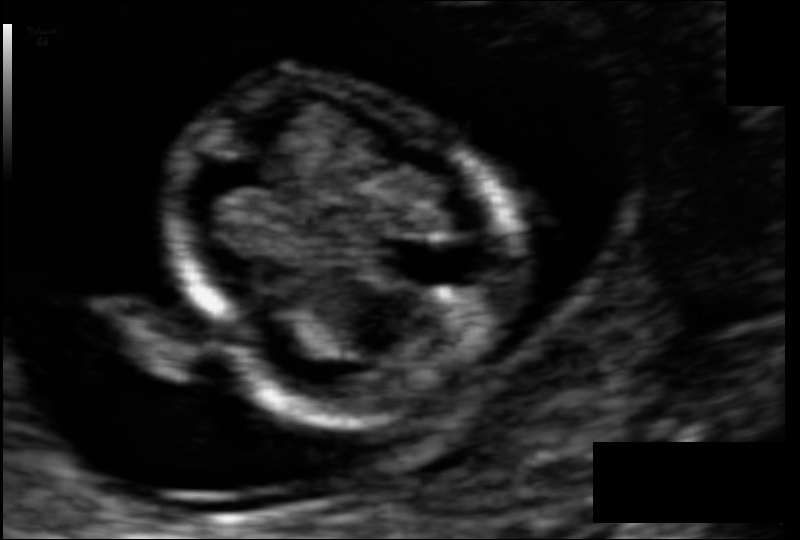
What is the fetal head circumference? Image width is 47.3 mm.

67.2 mm